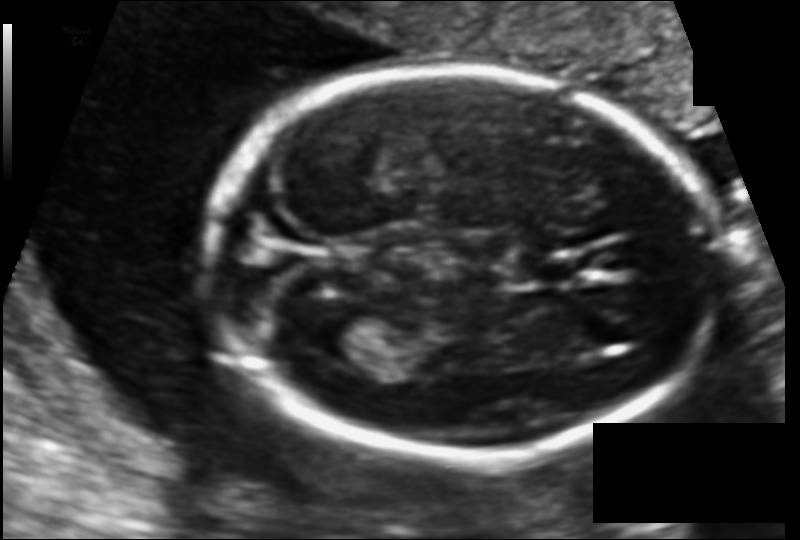
Fetal head ultrasound. Image width: 86.7 mm. Locate the fetal head.

Head: [211,67,716,457]